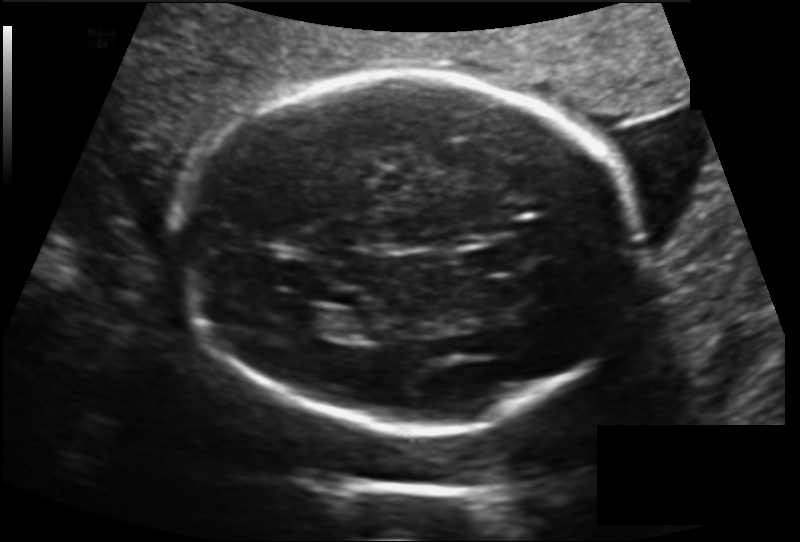
Measure the fetal head circumference shown in this ultrasound image. Image width: 127.7 mm.

Head circumference: 212.1 mm.